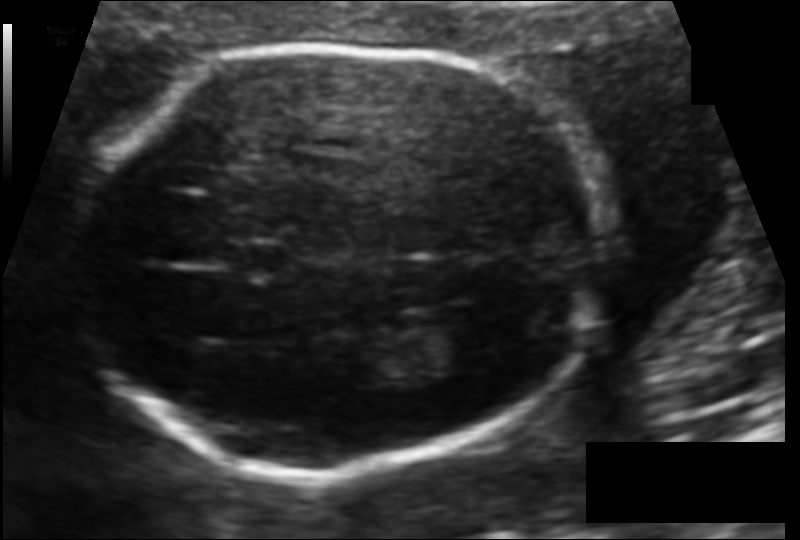
Fetal head ultrasound. Image width: 86.3 mm. Give [x1,y1,x2,y2] bounding boxes for each visible structure among: fetal head, CSP, LV.

Head: [72,47,606,472]
CSP: [230,244,293,277]
Lateral ventricle: [436,312,523,373]